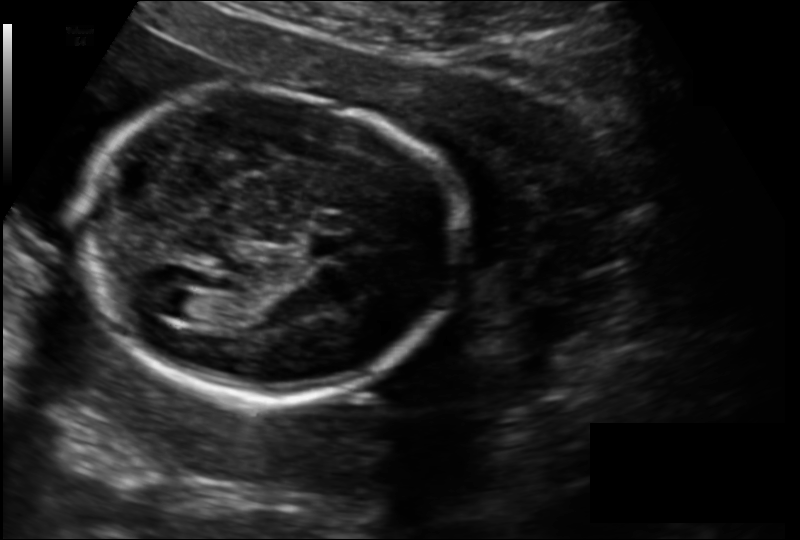
Fetal head ultrasound. Image width: 119.1 mm. Locate the lateral ventricle.

Lateral ventricle: [158,287,202,322]